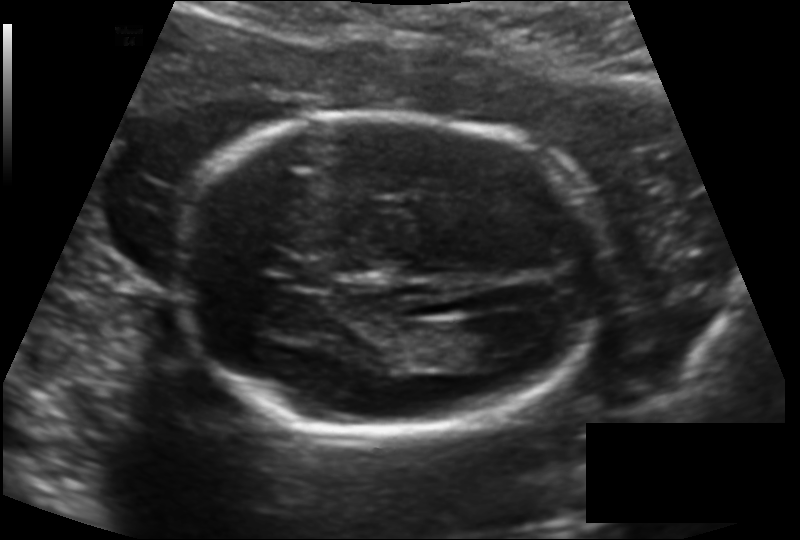
Fetal head ultrasound. Image width: 110.7 mm. Locate the lateral ventricle.

Lateral ventricle: [439,318,519,370]